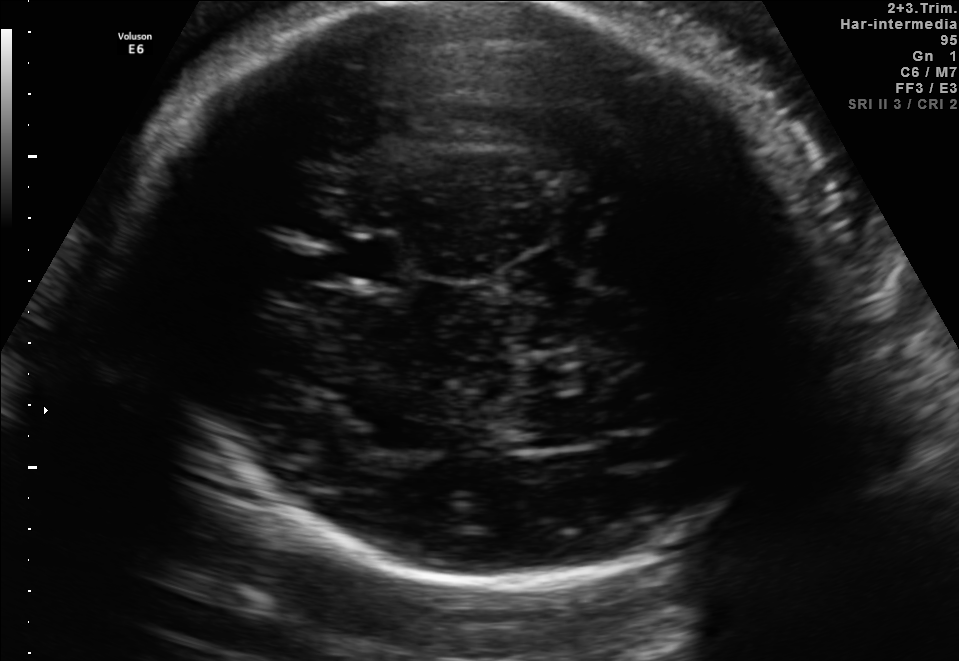
Fetal brain, trans-thalamic plane. Where is the fetal head?

Head bounding box: [122,4,833,585]